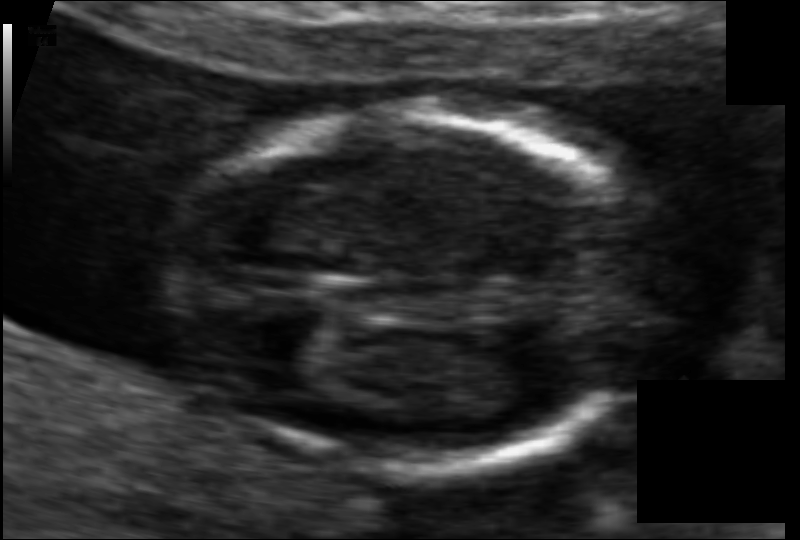
Fetal head ultrasound. Image width: 51.8 mm. Give [x1,y1,x2,y2] bounding boxes for each visible structure among: fetal head, CSP, LV.

Head: [159,111,651,471]